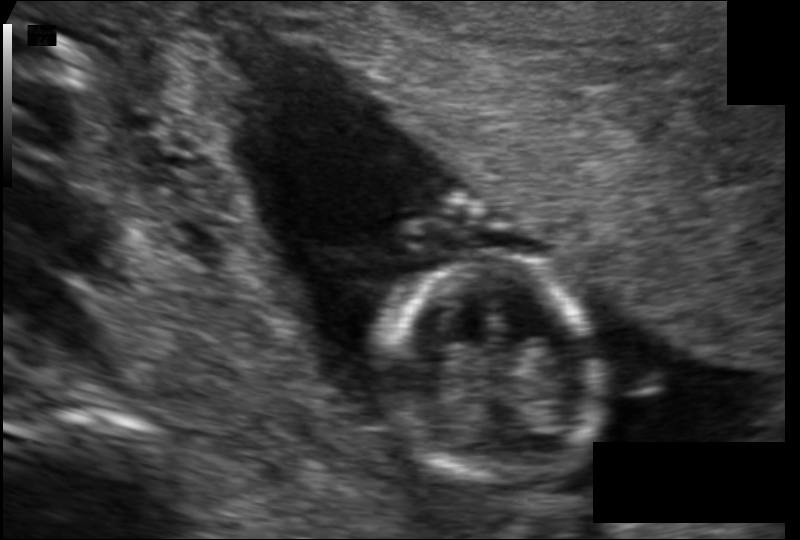
Estimate the fetal head circumference from this 2D ultrasound.

Head circumference: 80.9 mm (image width 87.7 mm).